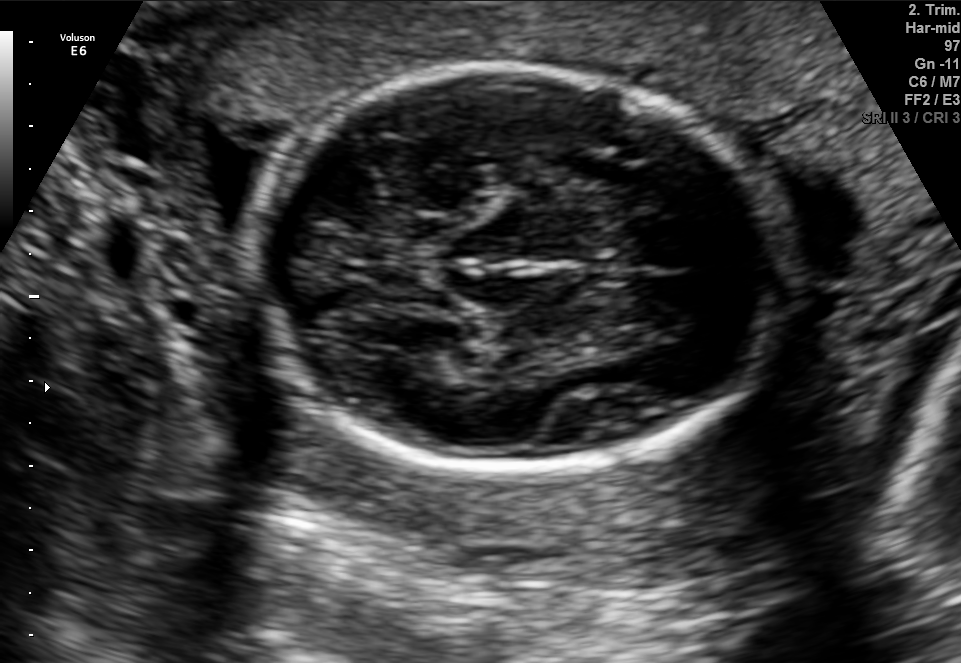
Fetal brain, trans-thalamic plane. Give [x1,y1,x2,y2] bounding boxes for each visible structure among: fetal head, CSP, LV.

Head: [259,69,791,469]